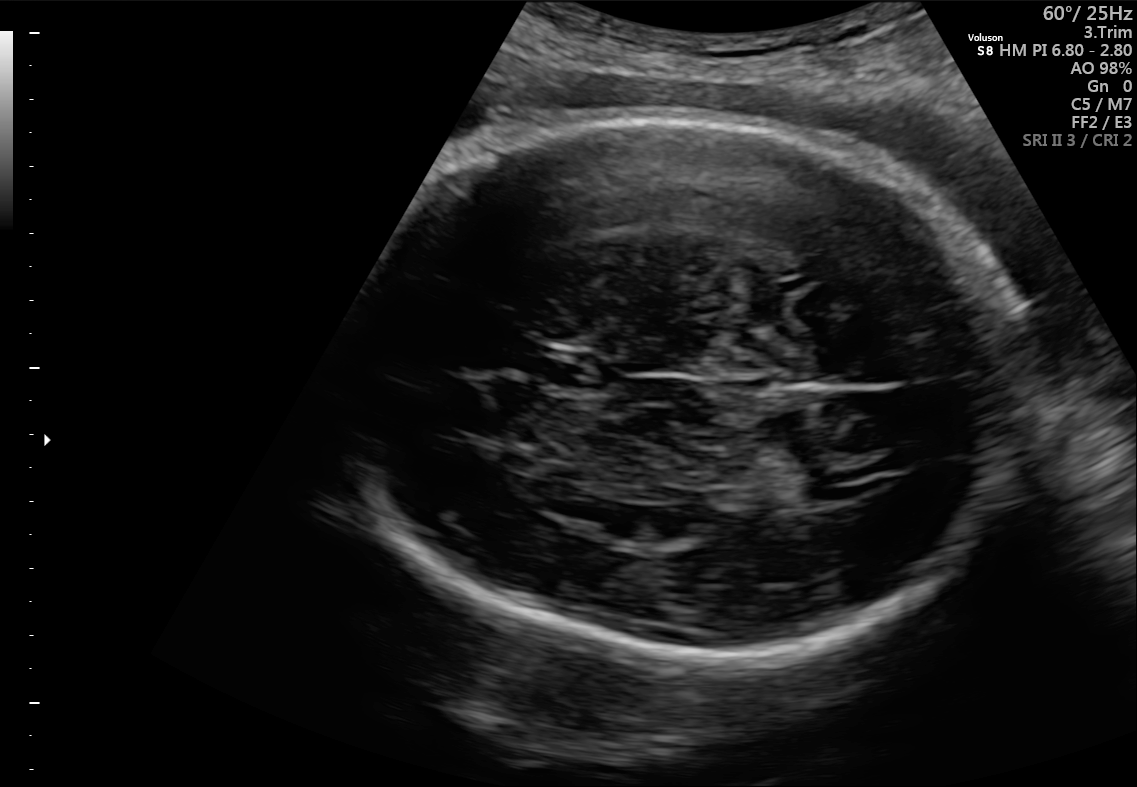
In this fetal brain, trans-thalamic plane, give bounding boxes for the head outline, cavum septum pellucidum (CSP), and lateral ventricle (LV), where visible.

Head: [340,117,1029,663]
CSP: [544,348,612,393]